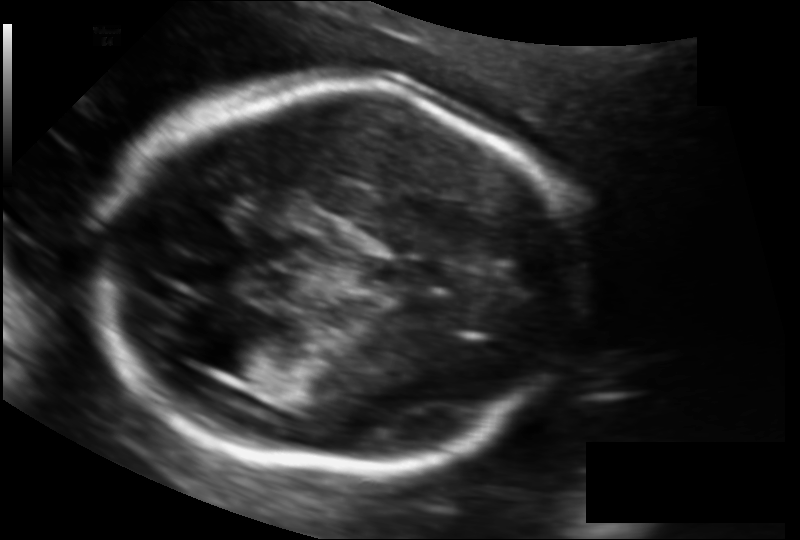
In this fetal head ultrasound, give bounding boxes for the head outline, cavum septum pellucidum (CSP), and lateral ventricle (LV), where visible. Image width: 96.6 mm.

Head: [92,80,581,468]